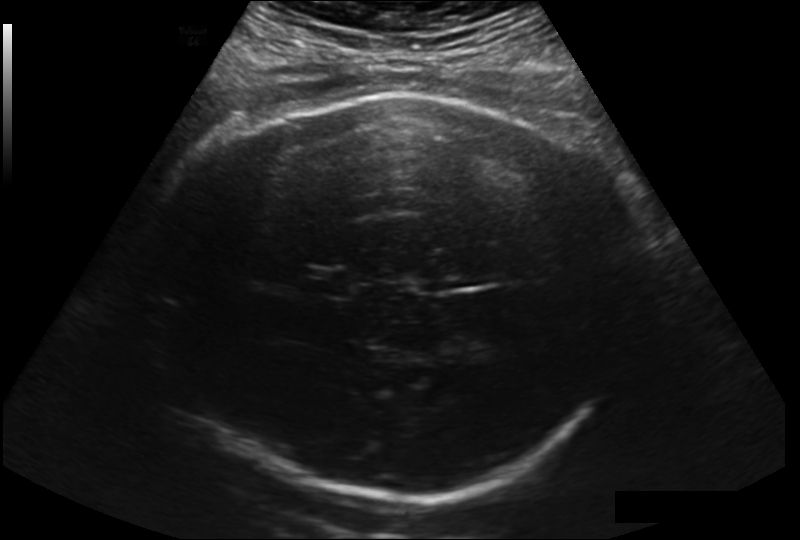
Estimate the fetal head circumference from this 2D ultrasound.

Head circumference: 327.6 mm (image width 179.8 mm).